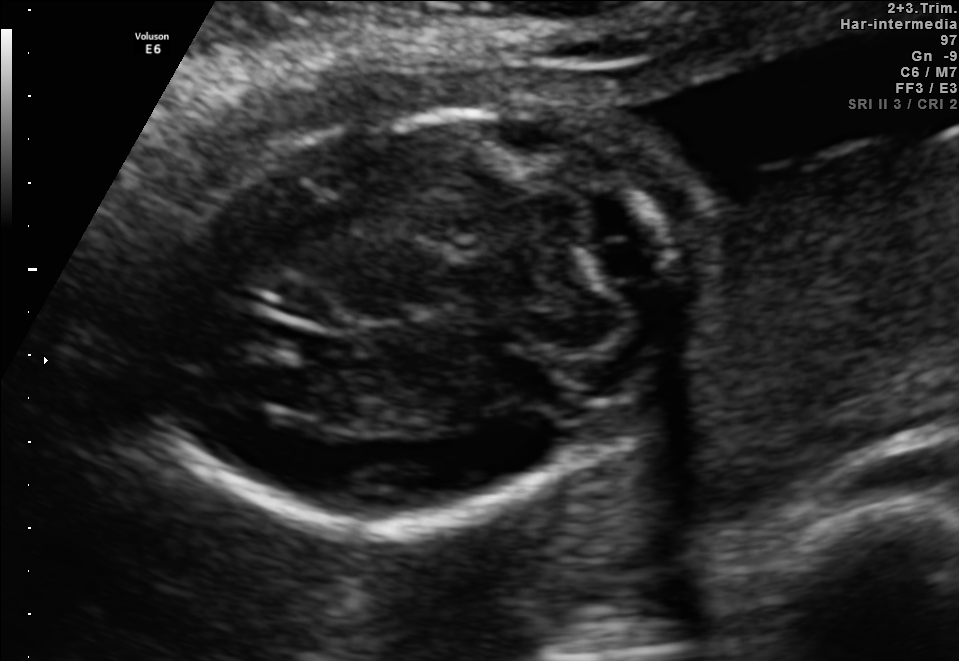
In this fetal brain, trans-cerebellum plane, give bounding boxes for the head outline, cavum septum pellucidum (CSP), and lateral ventricle (LV), where visible.

Head: [158,105,717,520]